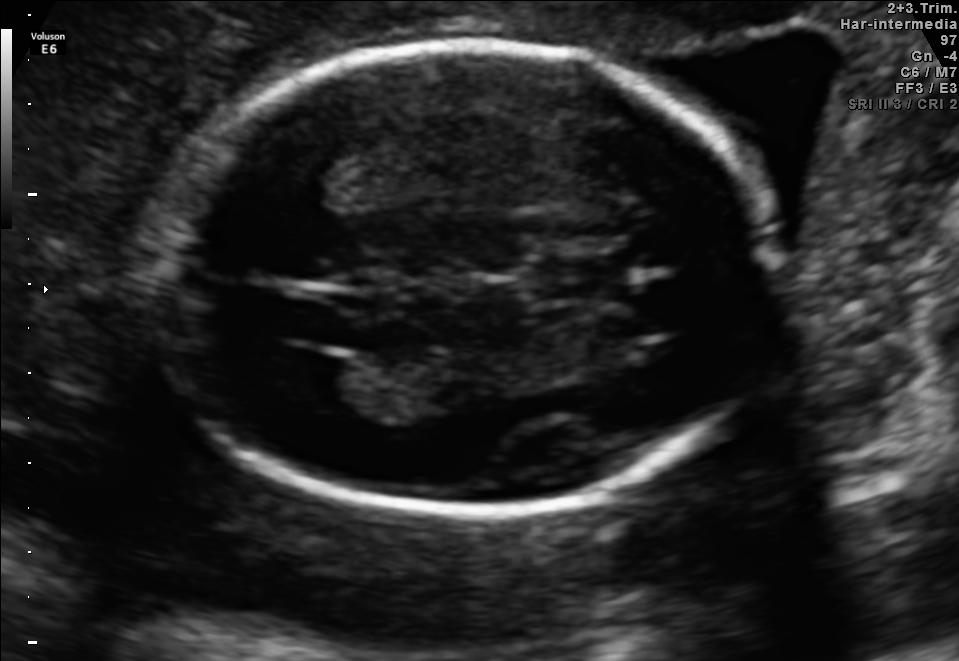
In this fetal brain, trans-ventricular plane, give the bounding box of the cavum septum pellucidum.

[541,259,624,298]